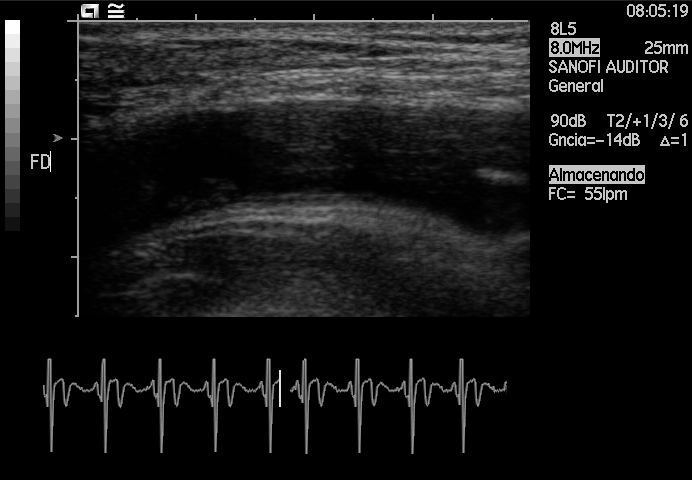
Classify this ultrasound image as one of these — fetal abdomen, fetal brain, fetal femur, fetal thorax, maternal cervix, or other. If it's fetal brain and one of the three standard brain planes (trans-thalamic, trans-cerebellum, trans-ventricular), name which.

Other